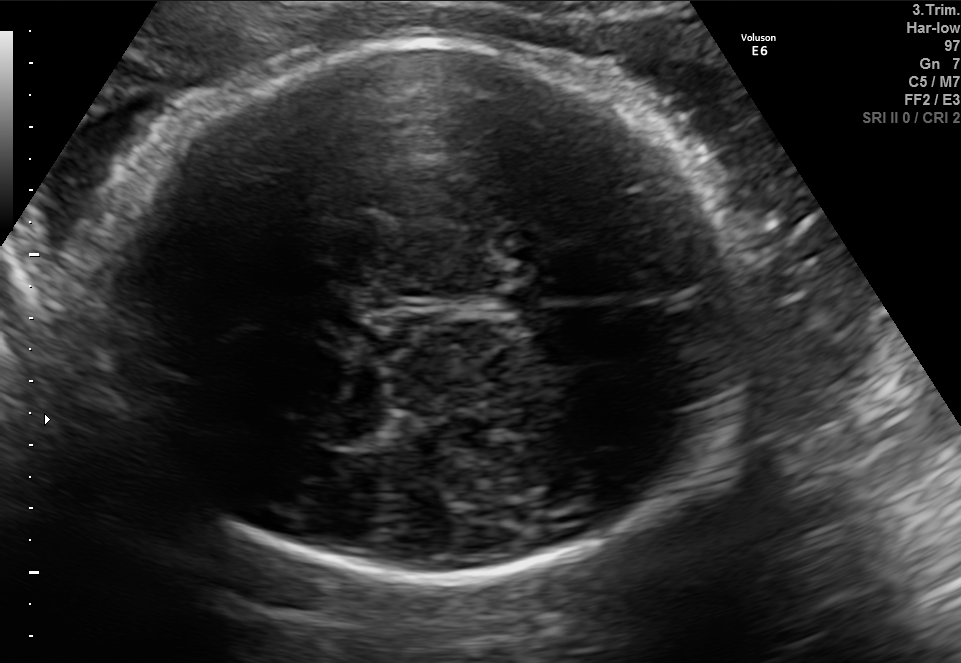
Fetal brain, trans-thalamic plane. Locate the fetal head and, if visible, the cavum septum pellucidum (CSP) and lateral ventricle (LV). Give bounding boxes as [x1,y1,x2,y2].

Head: [89,44,746,577]